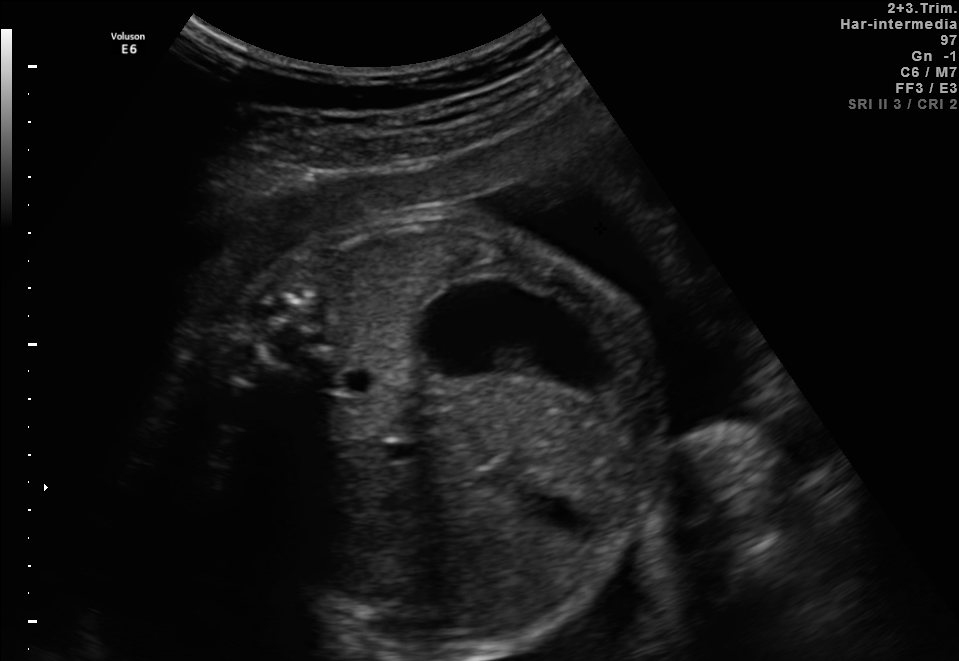
This is a 2D ultrasound frame. Does it show fetal abdomen, fetal brain, fetal femur, fetal thorax, maternal cervix, or other? If it's fetal brain and one of the three standard brain planes (trans-thalamic, trans-cerebellum, trans-ventricular), name which.

Fetal abdomen